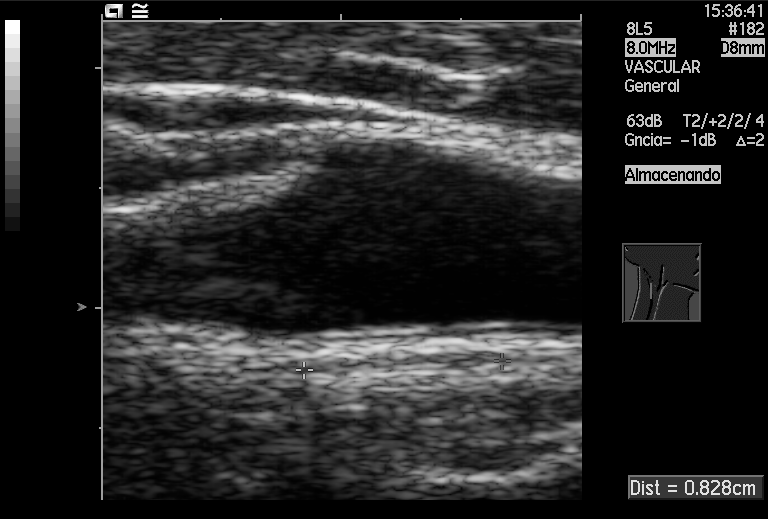
Classify this ultrasound image as one of these — fetal abdomen, fetal brain, fetal femur, fetal thorax, maternal cervix, or other. If it's fetal brain and one of the three standard brain planes (trans-thalamic, trans-cerebellum, trans-ventricular), name which.

Other